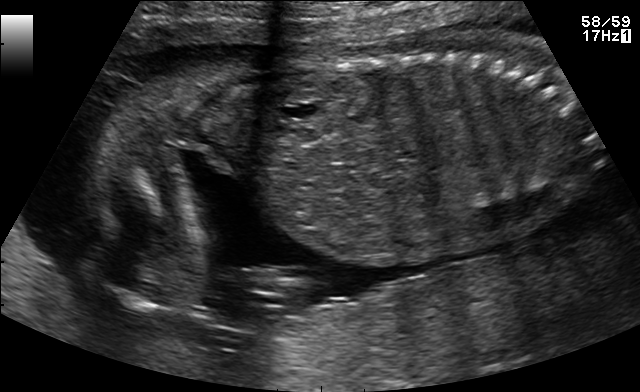
Identify the standard plane in this ultrasound image: fetal abdomen, fetal brain, fetal femur, fetal thorax, maternal cervix, or other. If it's fetal brain and one of the three standard brain planes (trans-thalamic, trans-cerebellum, trans-ventricular), name which.

Other